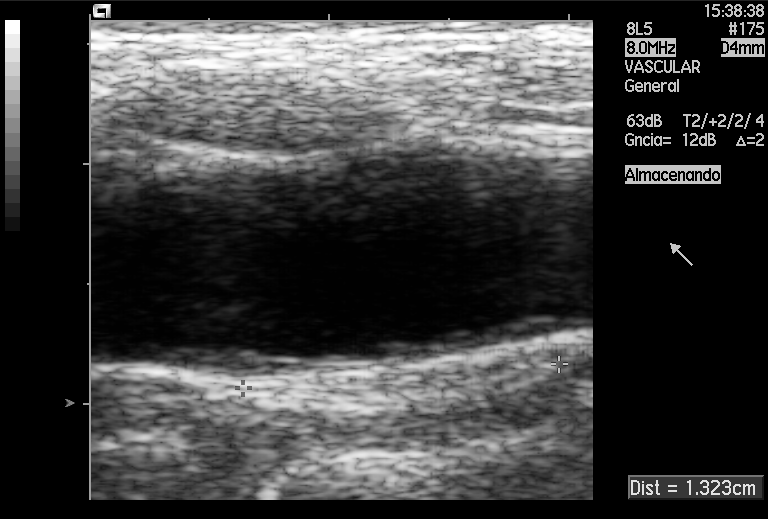
Which standard ultrasound plane is shown: fetal abdomen, fetal brain, fetal femur, fetal thorax, maternal cervix, or other? If it's fetal brain and one of the three standard brain planes (trans-thalamic, trans-cerebellum, trans-ventricular), name which.

Other